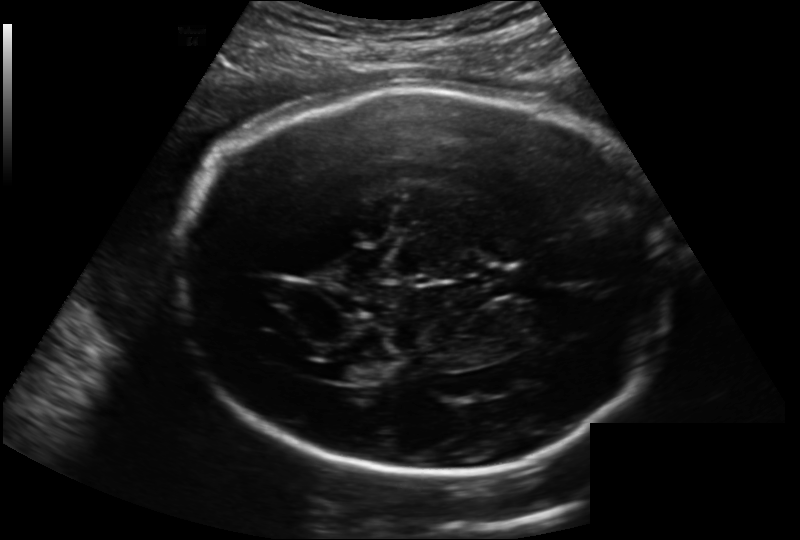
Fetal head ultrasound. Image width: 161.8 mm. Locate the cavum septum pellucidum.

CSP: [479,258,540,302]